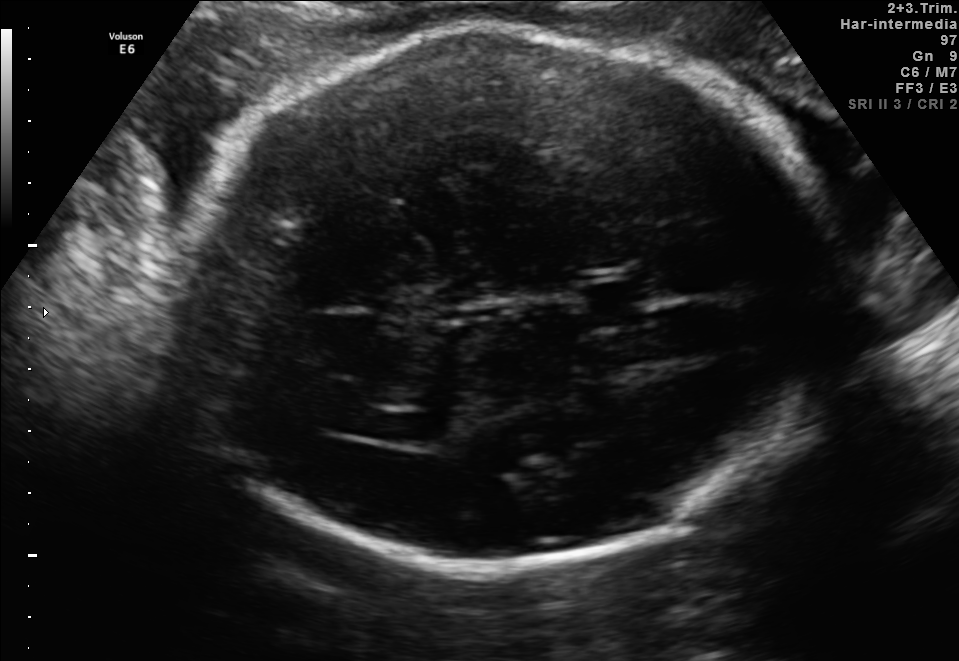
Fetal brain, trans-ventricular plane. Where is the lateral ventricle?

Lateral ventricle bounding box: [379,408,461,450]